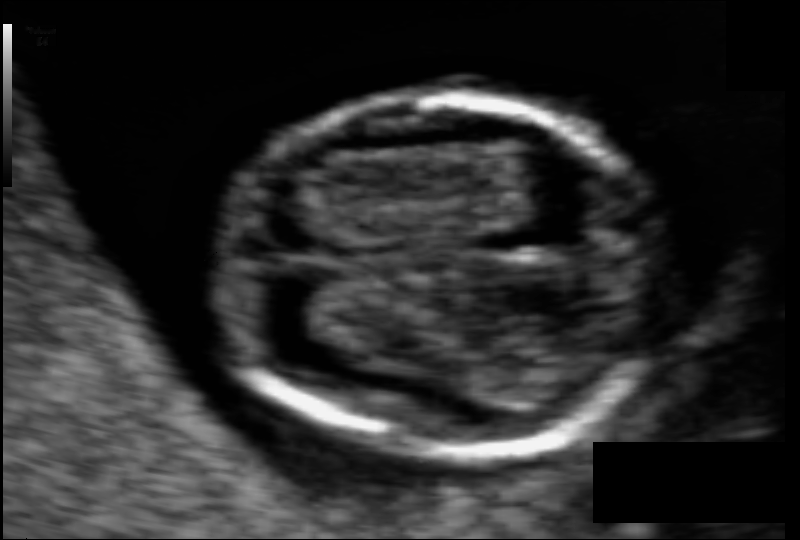
Measure the fetal head circumference shown in this ultrasound image. Image width: 44.9 mm.

Head circumference: 73.0 mm.